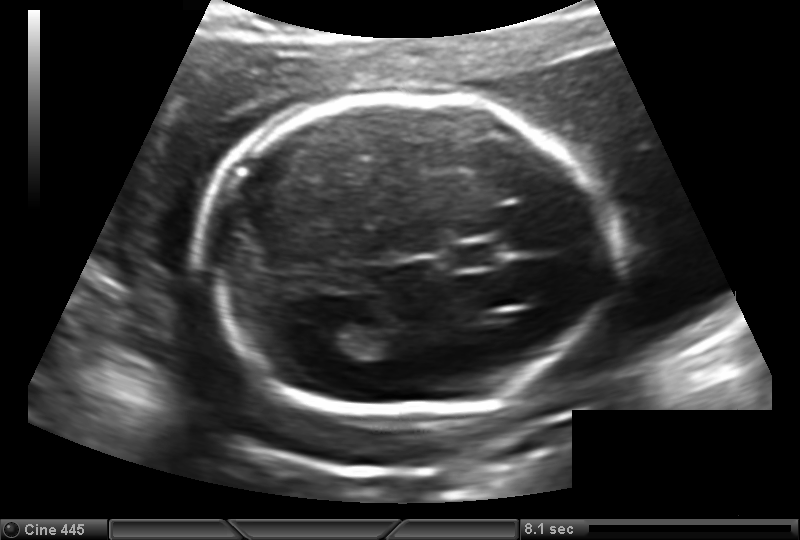
Fetal head ultrasound. Image width: 119.4 mm. Locate the lateral ventricle.

Lateral ventricle: [315,320,367,358]